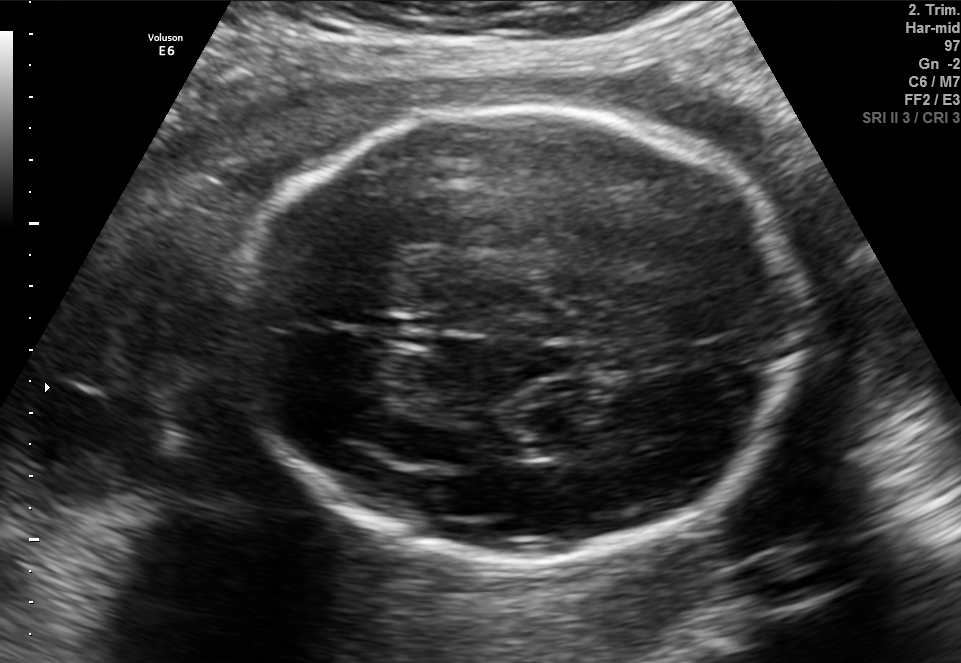
In this fetal brain, trans-thalamic plane, give the bounding box of the fetal head.

[220,107,799,558]